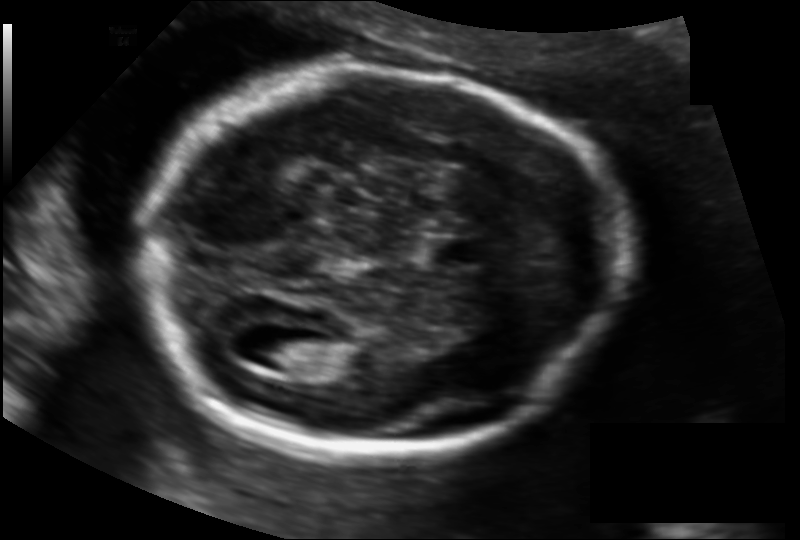
Fetal head ultrasound. Image width: 102.3 mm. Where is the lateral ventricle?

Lateral ventricle bounding box: [251,328,317,376]